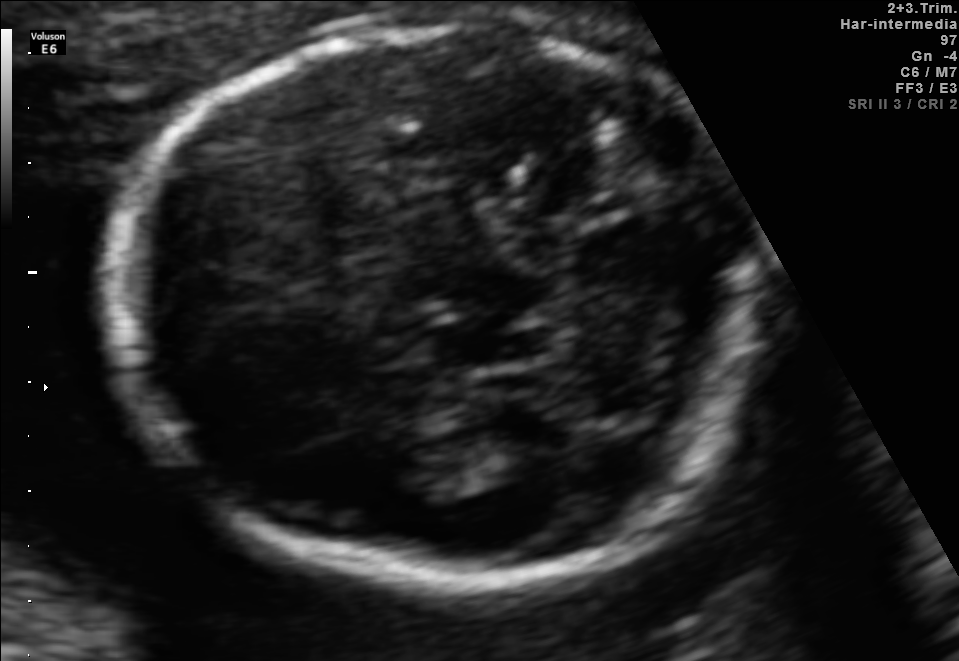
Fetal brain, trans-thalamic plane. Locate the fetal head and, if visible, the cavum septum pellucidum (CSP) and lateral ventricle (LV). Give bounding boxes as [x1,y1,x2,y2].

Head: [110,18,763,583]